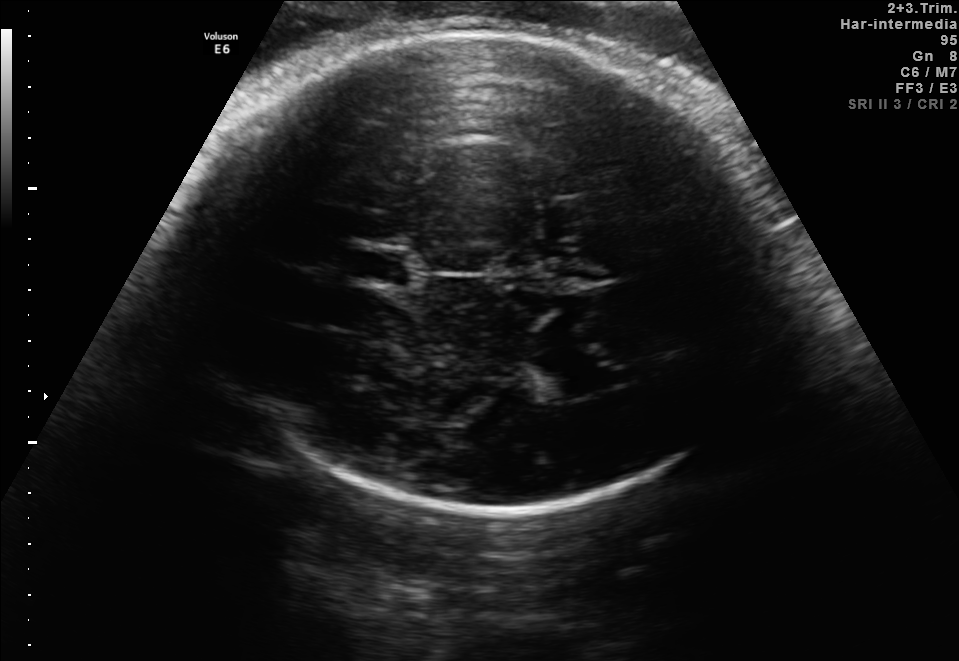
In this fetal brain, trans-thalamic plane, give the bounding box of the lateral ventricle.

[525,343,605,407]